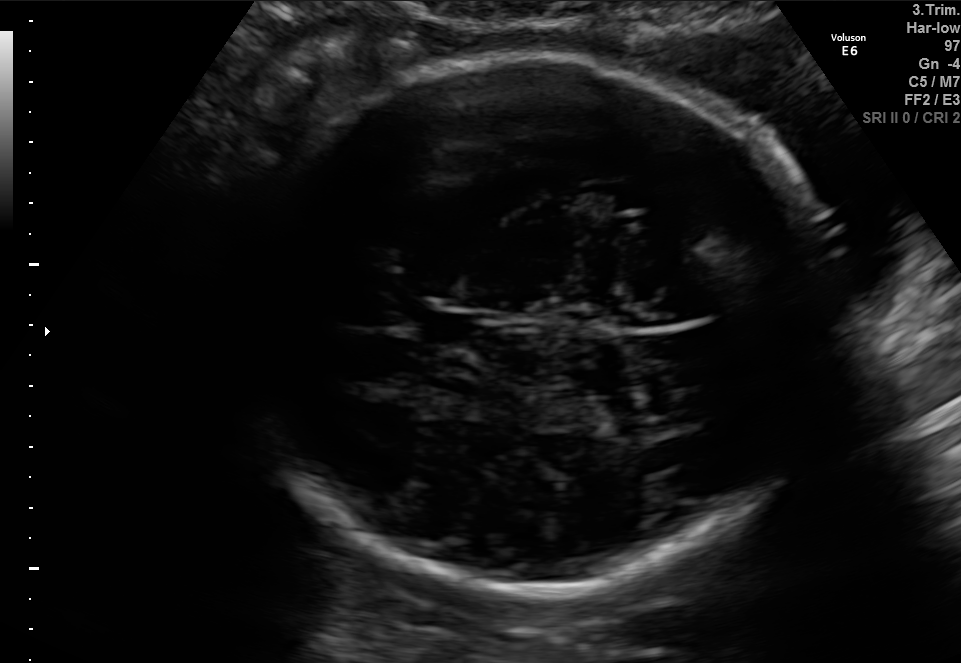
Fetal brain, trans-thalamic plane. Locate the cavum septum pellucidum.

CSP: [422,314,475,344]